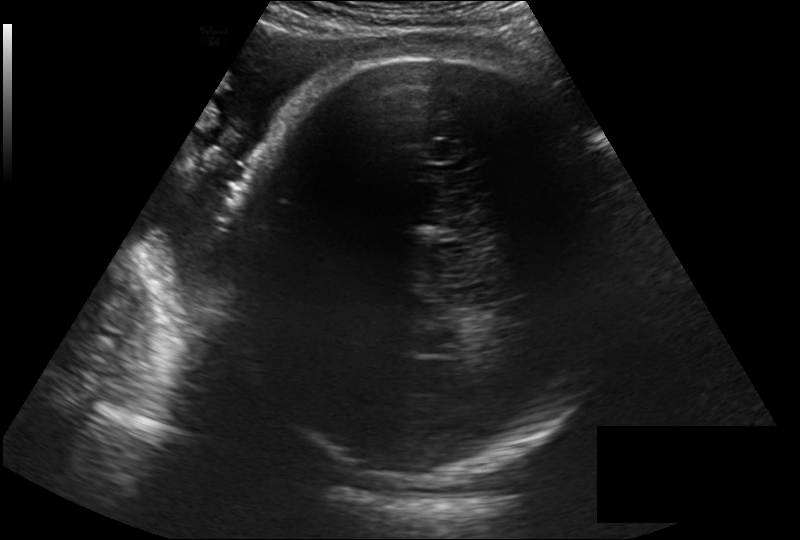
Measure the fetal head circumference shown in this ultrasound image. Image width: 206.0 mm.

Head circumference: 330.7 mm.